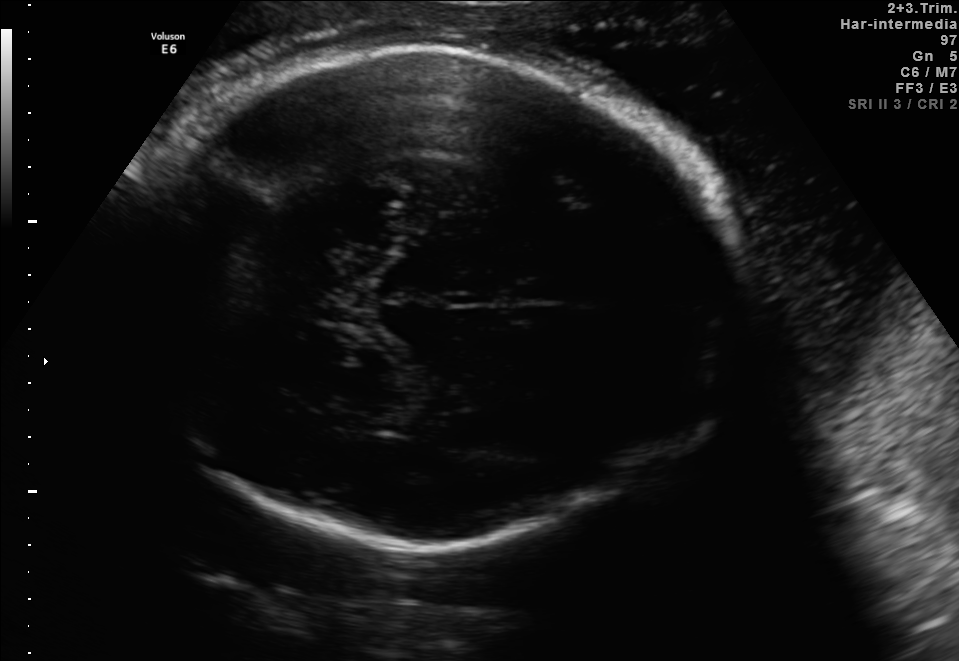
In this fetal brain, trans-thalamic plane, give bounding boxes for the head outline, cavum septum pellucidum (CSP), and lateral ventricle (LV), where visible.

Head: [111,45,742,546]